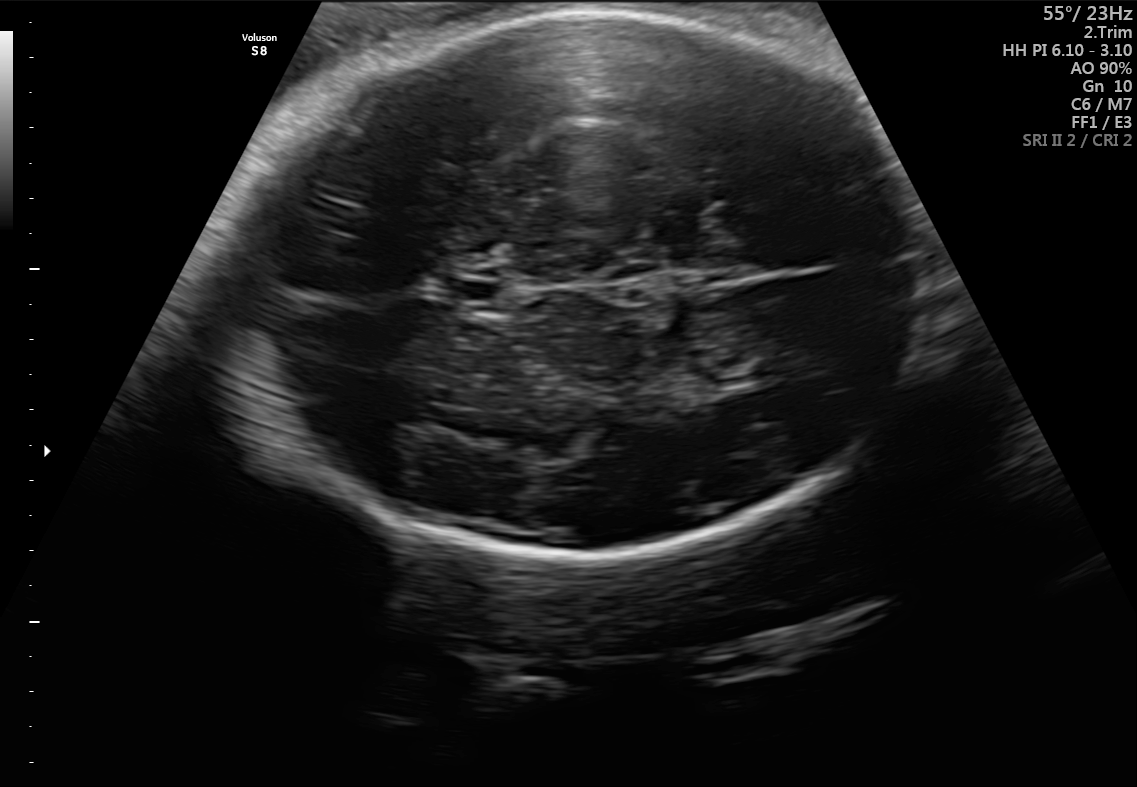
Fetal brain, trans-thalamic plane. Give [x1,y1,x2,y2] bounding boxes for each visible structure among: fetal head, CSP, LV.

Head: [225,10,921,568]
CSP: [446,278,501,302]